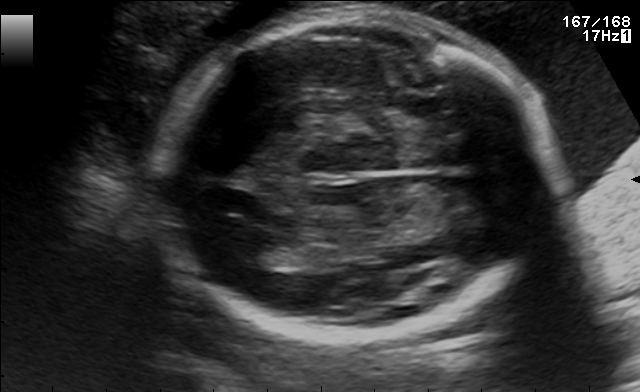
Fetal brain, trans-ventricular plane. Give [x1,y1,x2,y2] bounding boxes for each visible structure among: fetal head, CSP, LV.

Head: [151,4,565,345]